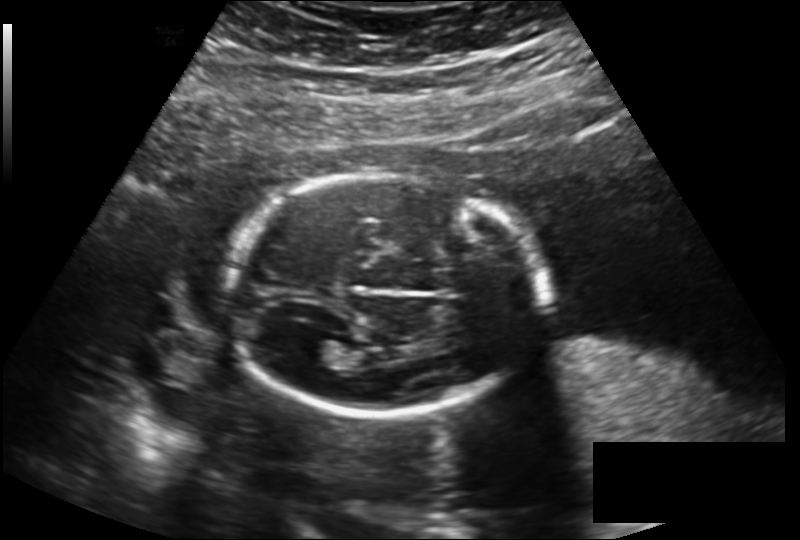
Measure the fetal head circumference shown in this ultrasound image. Image width: 150.8 mm.

Head circumference: 173.3 mm.